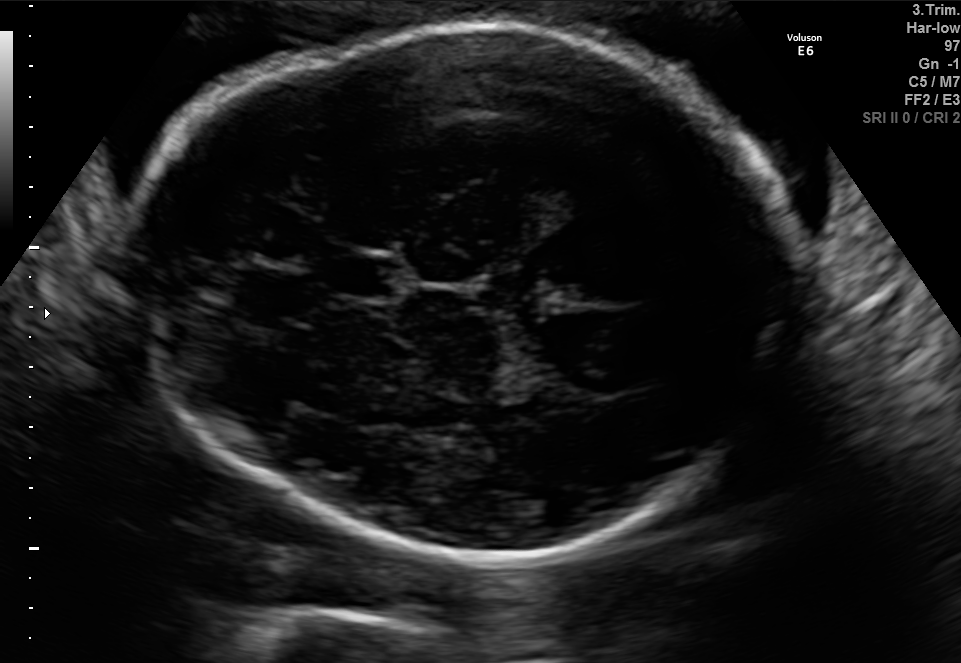
Fetal brain, trans-thalamic plane. Give [x1,y1,x2,y2] bounding boxes for each visible structure among: fetal head, CSP, LV.

Head: [121,24,800,561]
CSP: [335,253,399,299]